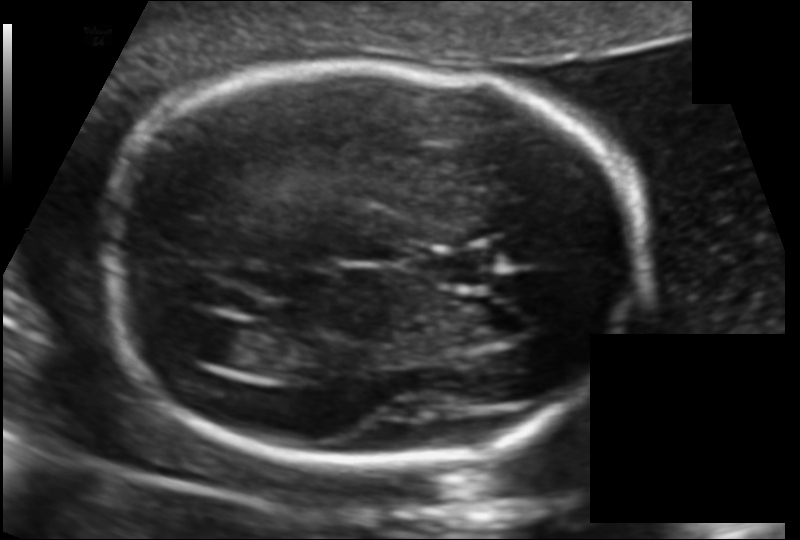
In this fetal head ultrasound, give the bounding box of the cavum septum pellucidum. Image width: 93.9 mm.

[423,251,496,289]